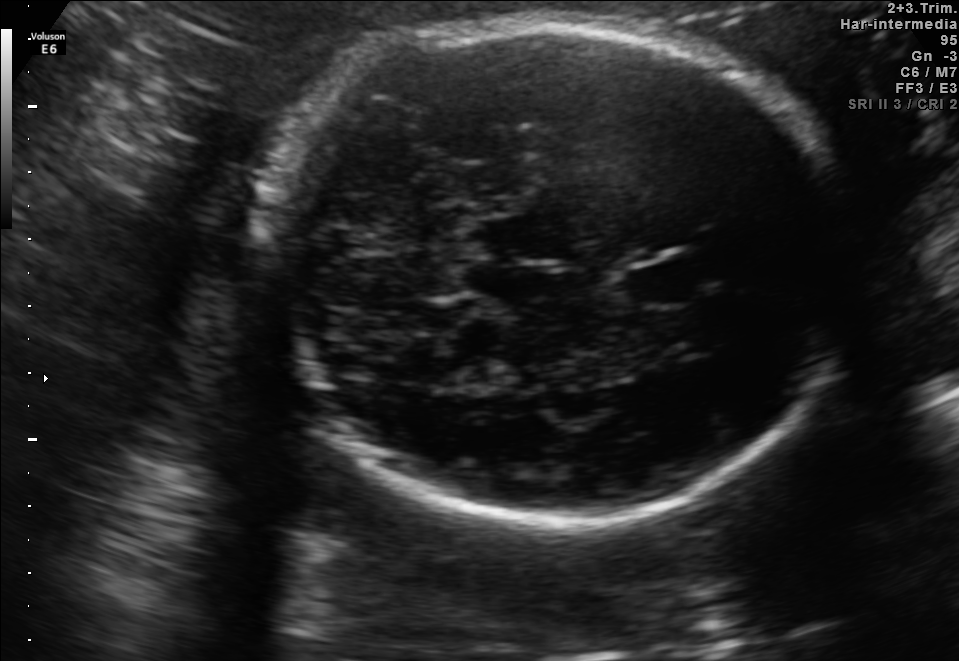
Identify the standard plane in this ultrasound image: fetal abdomen, fetal brain, fetal femur, fetal thorax, maternal cervix, or other. If it's fetal brain and one of the three standard brain planes (trans-thalamic, trans-cerebellum, trans-ventricular), name which.

Fetal brain (trans-cerebellum plane)